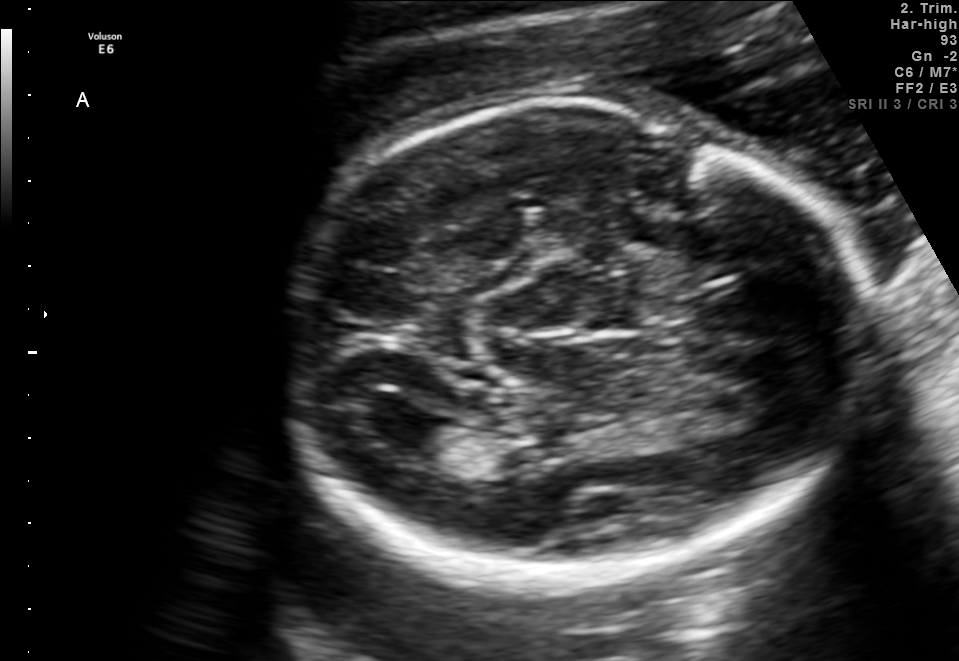
Fetal brain, trans-ventricular plane. Locate the lateral ventricle.

Lateral ventricle: [363,394,451,460]